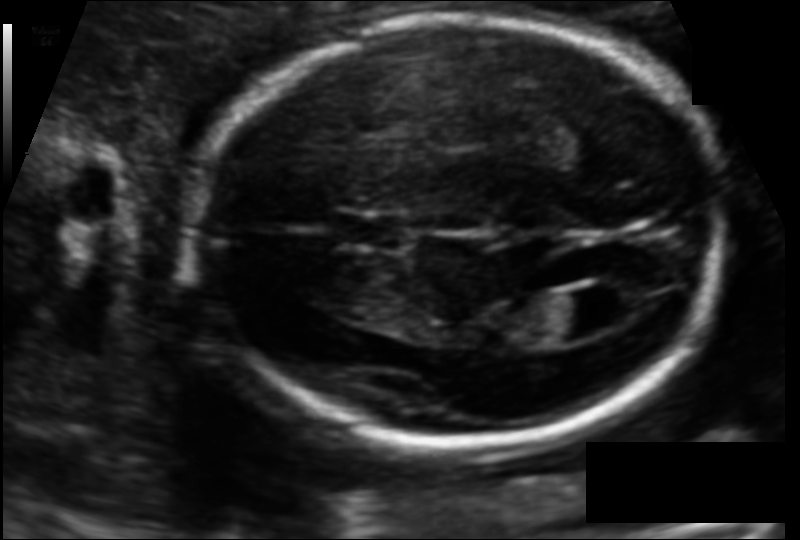
Fetal head ultrasound. Image width: 90.0 mm. Locate the cavum septum pellucidum.

CSP: [335,211,404,250]